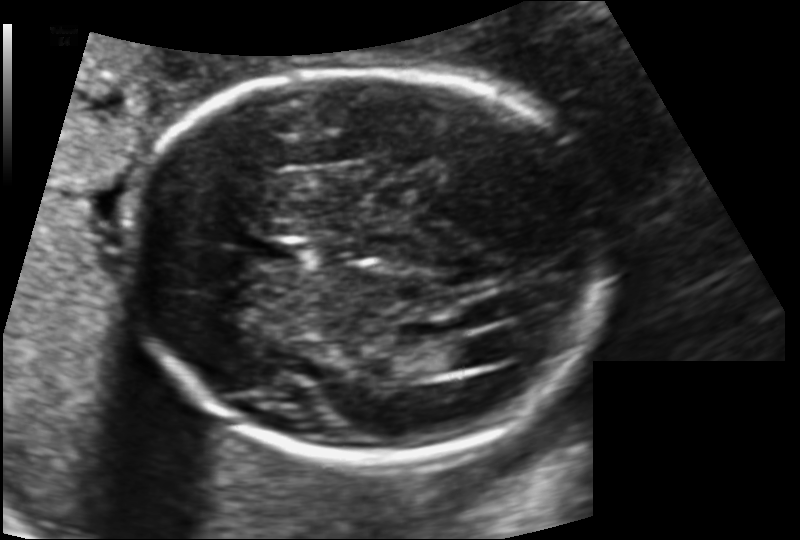
From this fetal ultrasound, estimate the head circumference (image width 107.8 mm).

Head circumference: 189.4 mm.